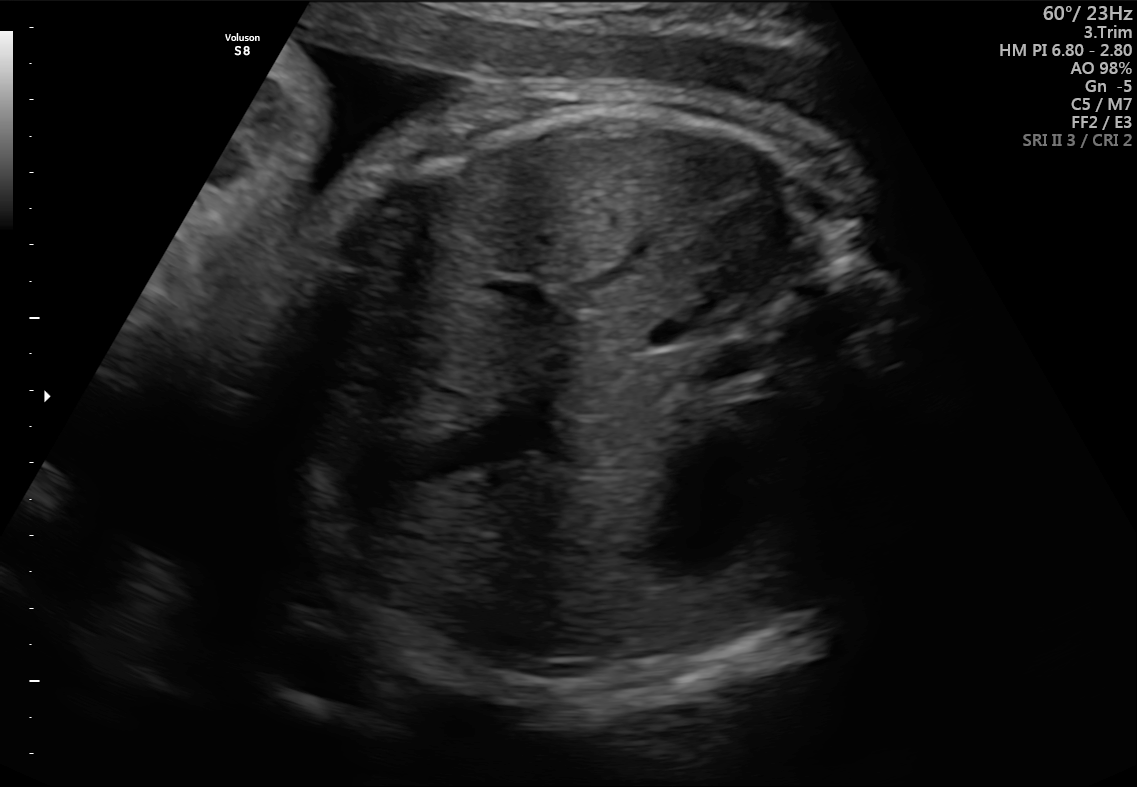
Classify this ultrasound image as one of these — fetal abdomen, fetal brain, fetal femur, fetal thorax, maternal cervix, or other. If it's fetal brain and one of the three standard brain planes (trans-thalamic, trans-cerebellum, trans-ventricular), name which.

Fetal abdomen